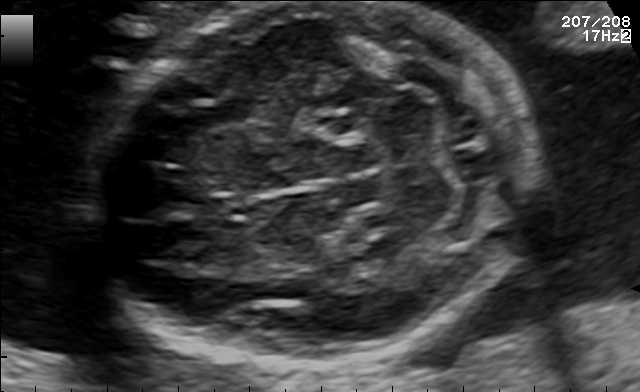
In this fetal brain, trans-cerebellum plane, give bounding boxes for the head outline, cavum septum pellucidum (CSP), and lateral ventricle (LV), where visible.

Head: [88,4,537,362]